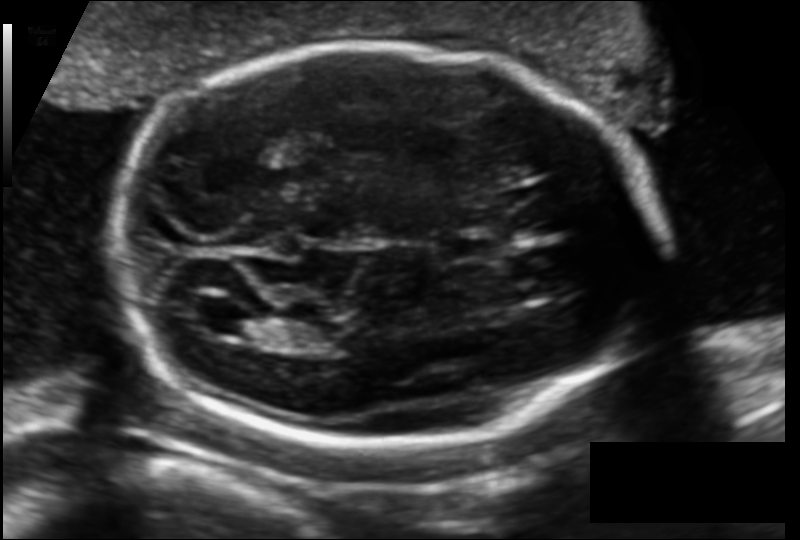
Measure the fetal head circumference shown in this ultrasound image. Image width: 103.4 mm.

Head circumference: 198.6 mm.